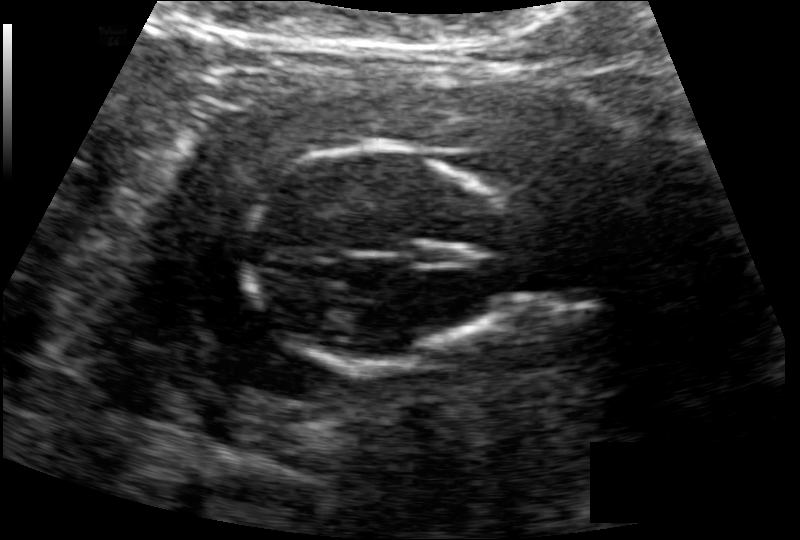
Measure the fetal head circumference shown in this ultrasound image. Image width: 100.6 mm.

Head circumference: 100.5 mm.